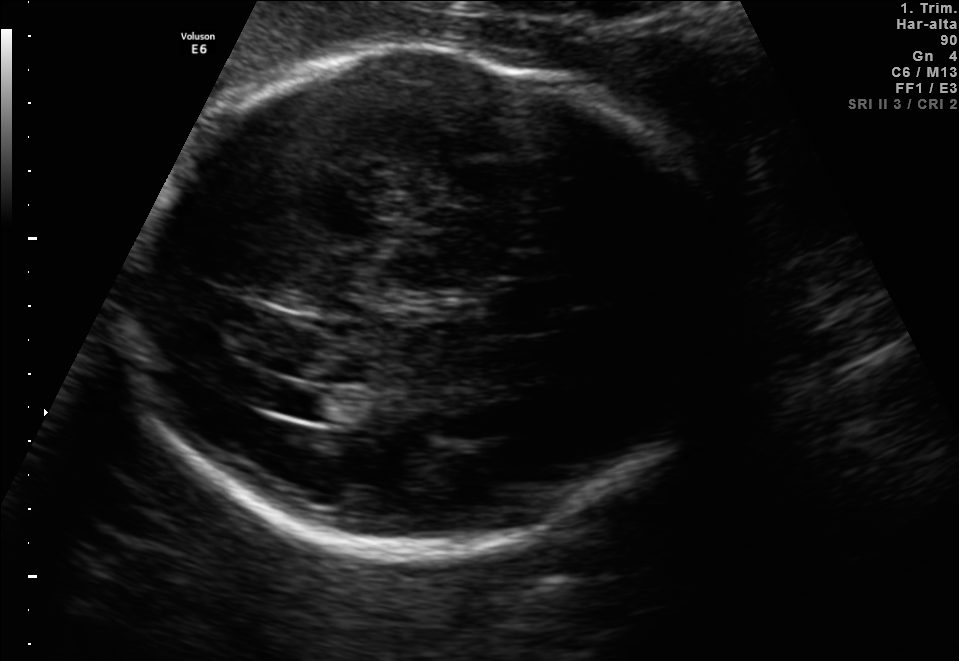
Fetal brain, trans-ventricular plane. Where is the fetal head?

Head bounding box: [135,44,740,565]